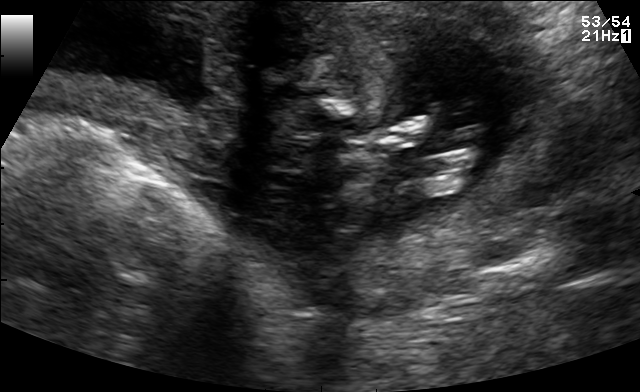
Identify the standard plane in this ultrasound image: fetal abdomen, fetal brain, fetal femur, fetal thorax, maternal cervix, or other. If it's fetal brain and one of the three standard brain planes (trans-thalamic, trans-cerebellum, trans-ventricular), name which.

Other